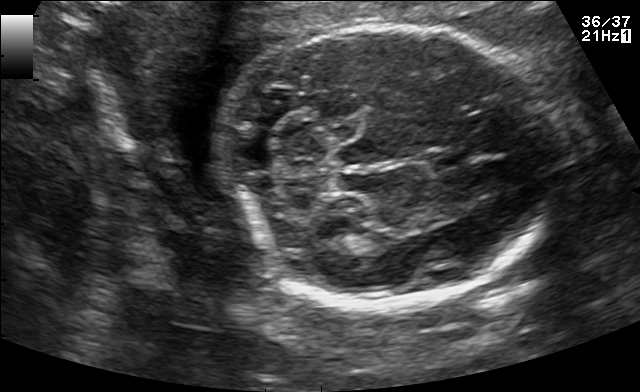
Fetal brain, trans-cerebellum plane. Give [x1,y1,x2,y2] bounding boxes for each visible structure among: fetal head, CSP, LV.

Head: [220,25,558,305]
CSP: [422,138,479,175]